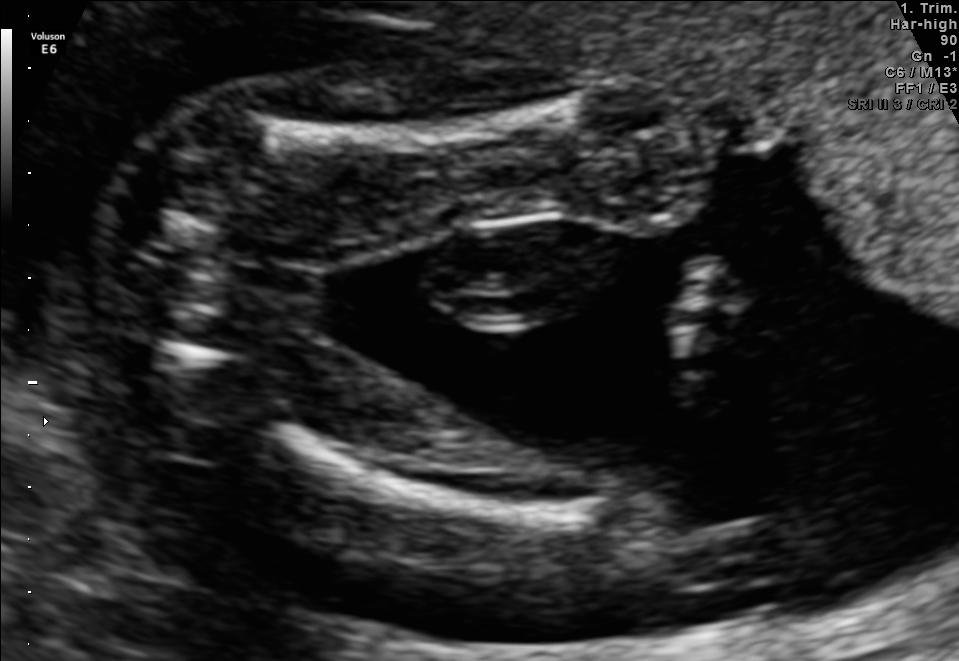
Classify this ultrasound image as one of these — fetal abdomen, fetal brain, fetal femur, fetal thorax, maternal cervix, or other. If it's fetal brain and one of the three standard brain planes (trans-thalamic, trans-cerebellum, trans-ventricular), name which.

Fetal femur